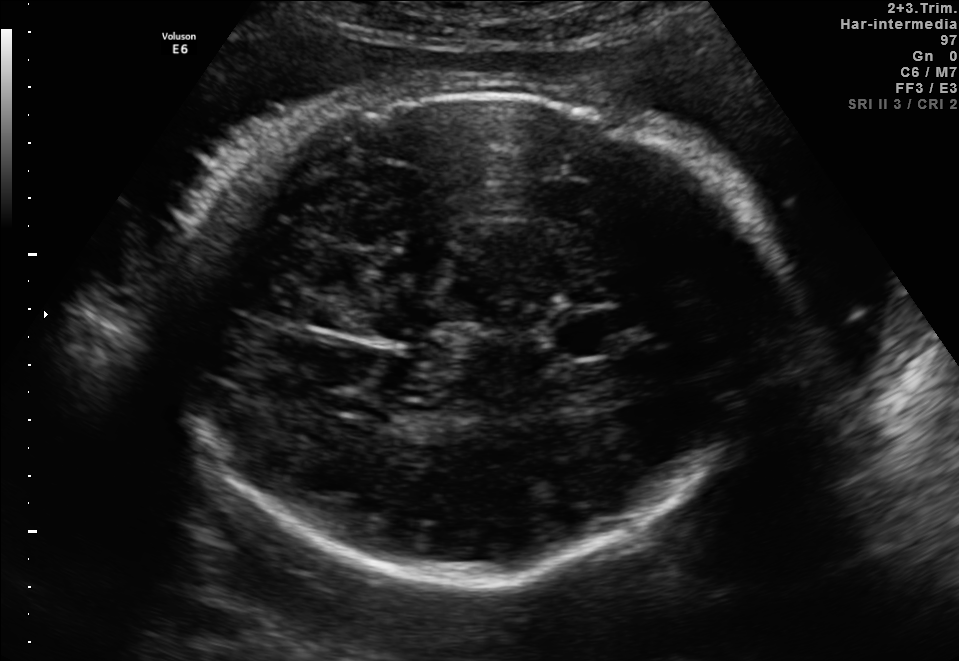
Fetal brain, trans-thalamic plane. Locate the fetal head.

Head: [157,90,776,583]